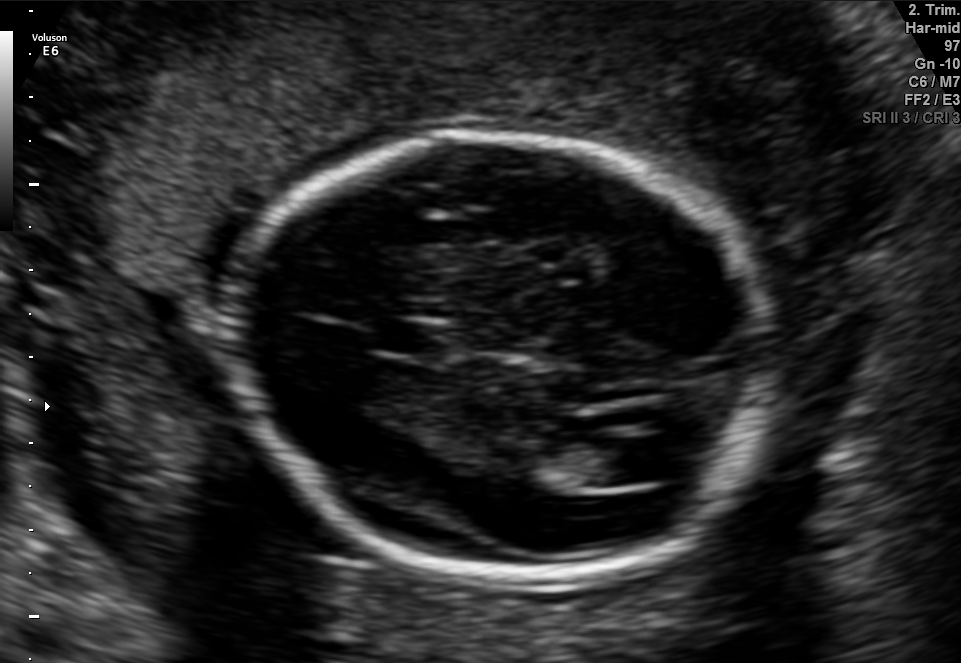
Fetal brain, trans-ventricular plane. Locate the cavum septum pellucidum.

CSP: [374,320,431,355]